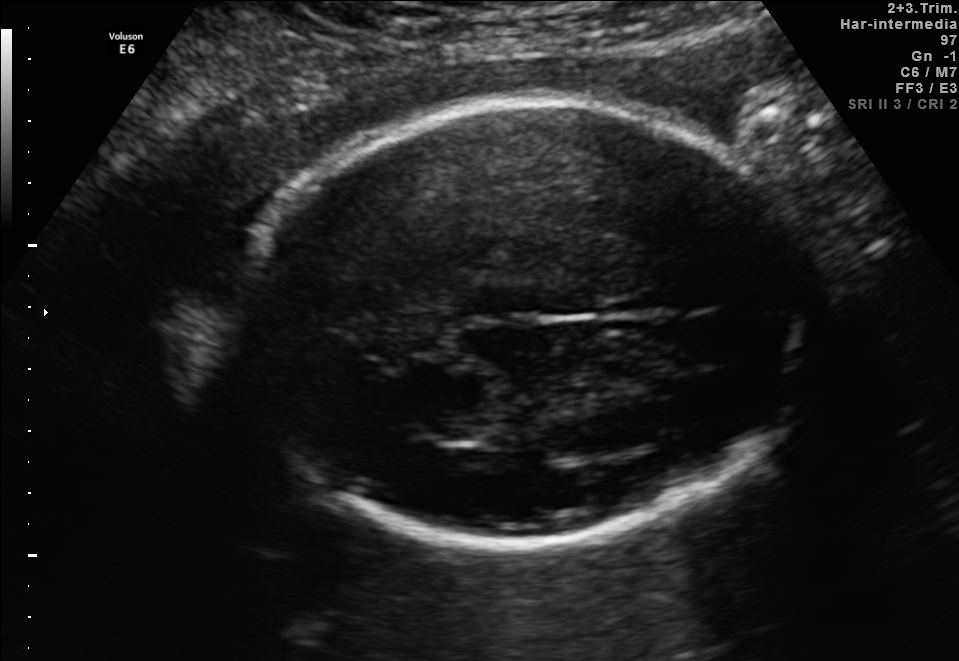
Fetal brain, trans-thalamic plane. Locate the fetal head.

Head: [222,102,833,547]